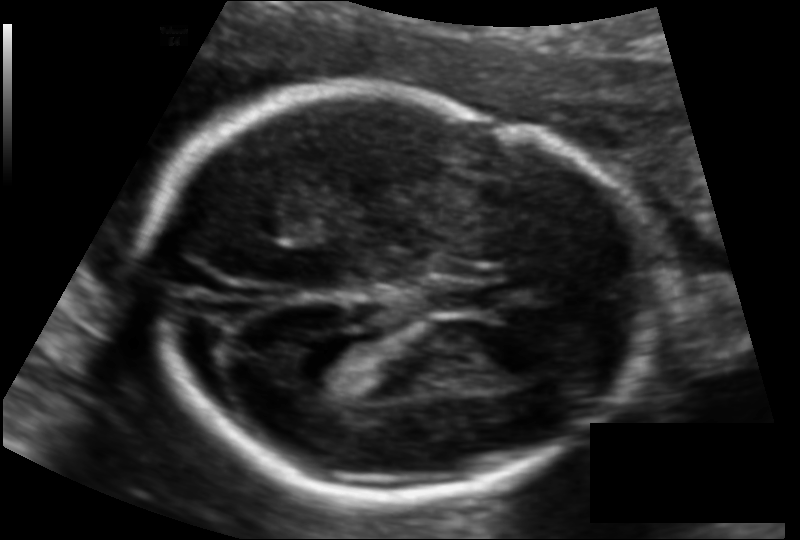
Fetal head ultrasound. Image width: 93.9 mm. Locate the fetal head and, if visible, the cavum septum pellucidum (CSP) and lateral ventricle (LV). Give bounding boxes as [x1,y1,x2,y2].

Head: [136,94,642,495]
CSP: [429,278,500,315]
Lateral ventricle: [284,325,372,396]